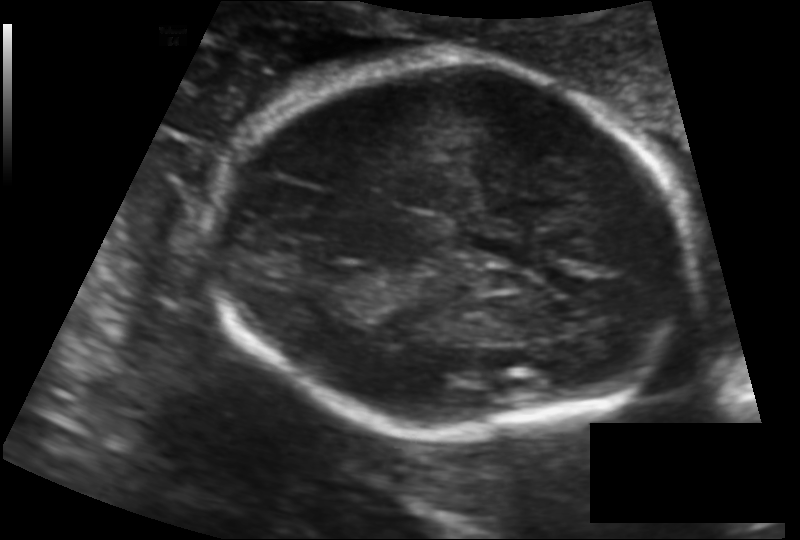
In this fetal head ultrasound, give the bounding box of the fetal head. Image width: 102.5 mm.

[212,59,688,437]